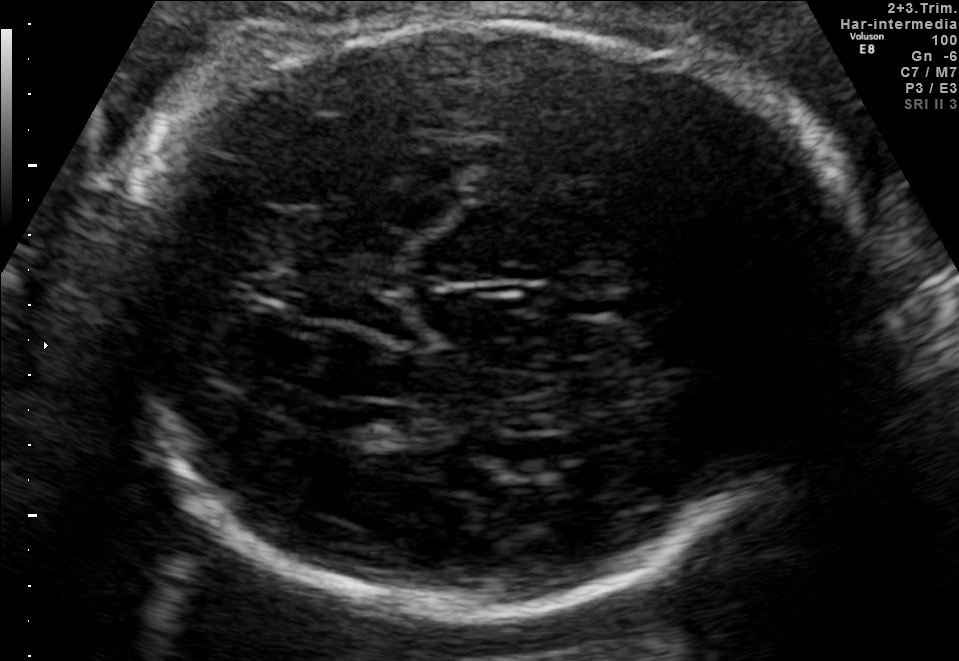
In this fetal brain, trans-thalamic plane, give the bounding box of the lateral ventricle.

[325,400,417,447]